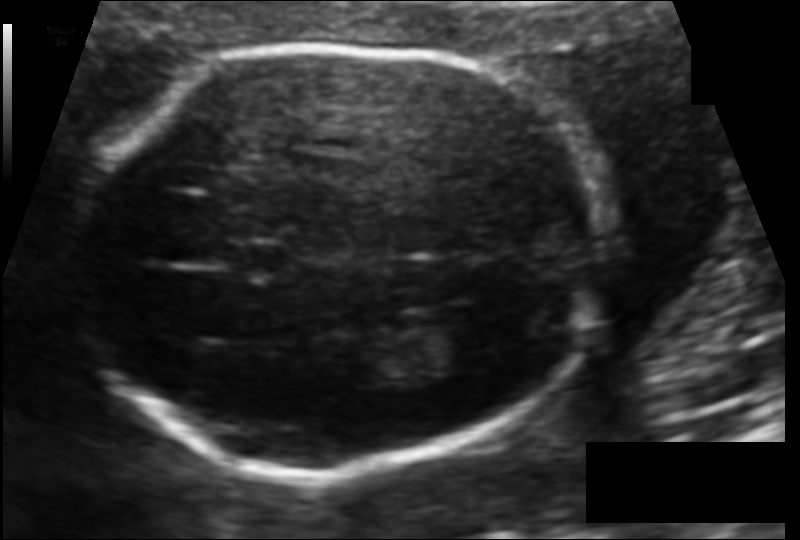
Fetal head ultrasound. Image width: 86.3 mm. Where is the lateral ventricle?

Lateral ventricle bounding box: [436,312,523,373]